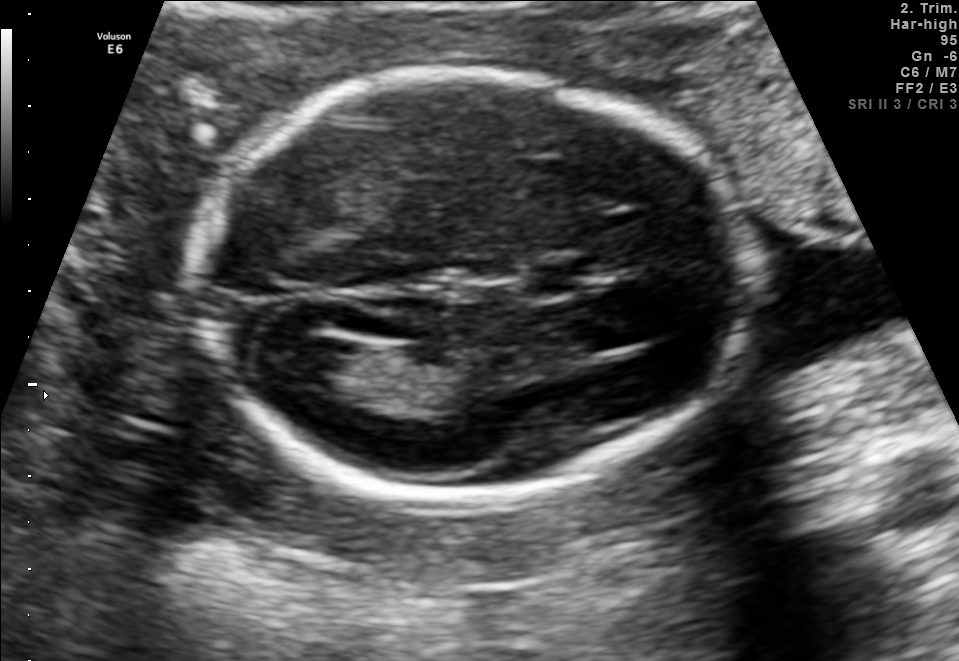
Fetal brain, trans-ventricular plane. Where is the lateral ventricle?

Lateral ventricle bounding box: [260,328,355,390]